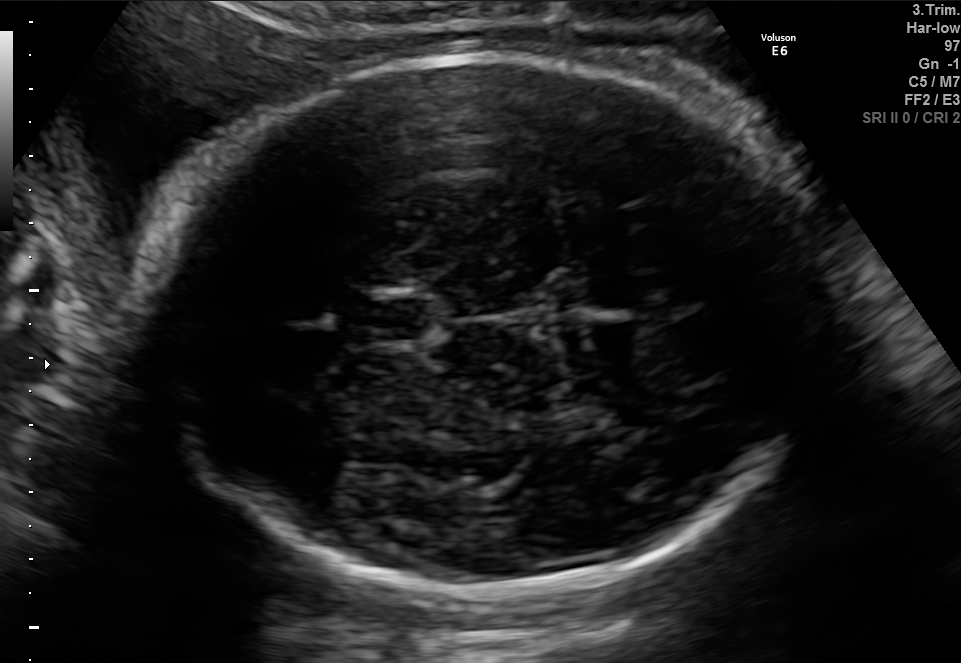
In this fetal brain, trans-thalamic plane, give bounding boxes for the head outline, cavum septum pellucidum (CSP), and lateral ventricle (LV), where visible.

Head: [155,55,822,586]
CSP: [366,299,429,340]